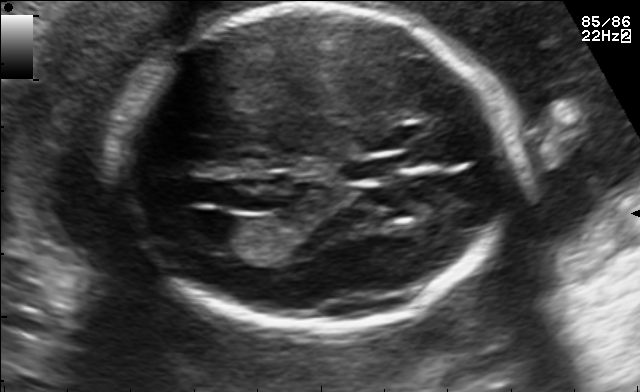
Fetal brain, trans-ventricular plane. Locate the cavum septum pellucidum.

CSP: [338,149,420,186]